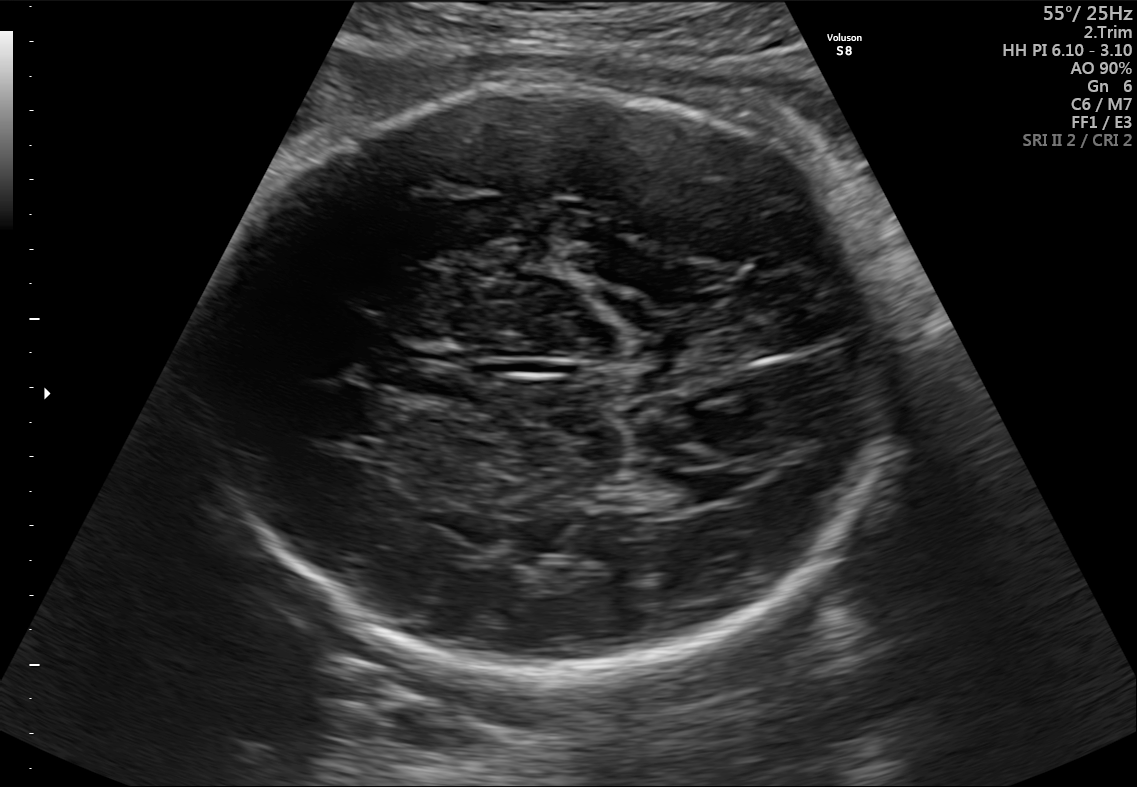
In this fetal brain, trans-thalamic plane, give the bounding box of the lateral ventricle.

[663,464,741,511]